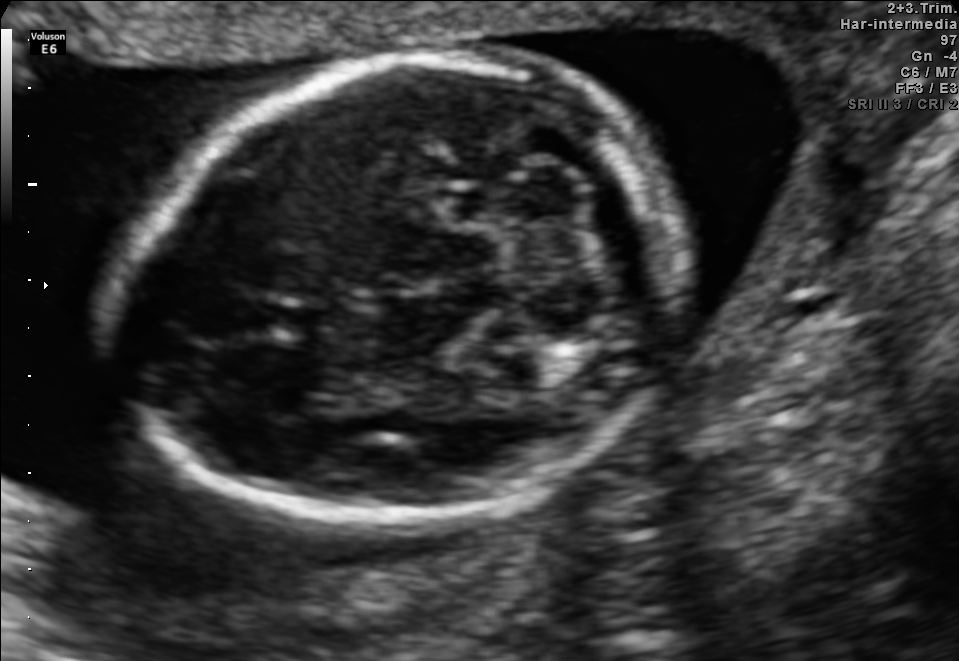
Fetal brain, trans-cerebellum plane. Where is the fetal head?

Head bounding box: [115,55,686,536]